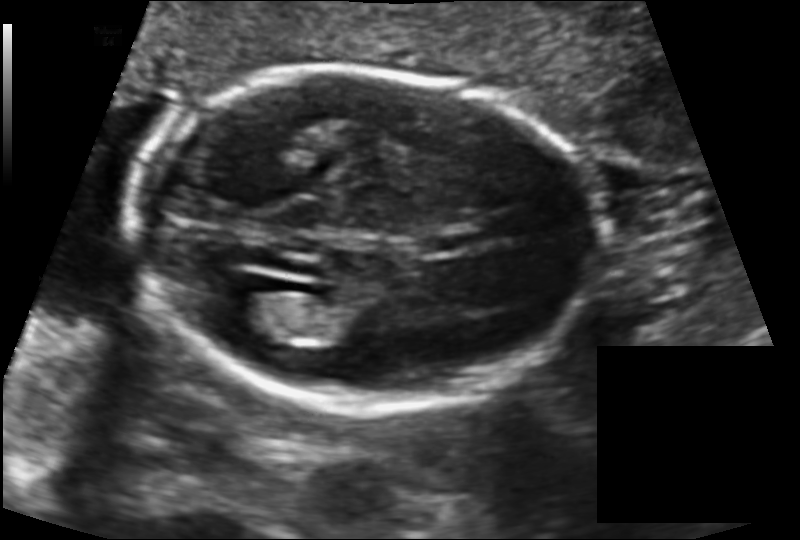
Fetal head ultrasound. Image width: 105.0 mm. Where is the lateral ventricle?

Lateral ventricle bounding box: [220,294,293,340]